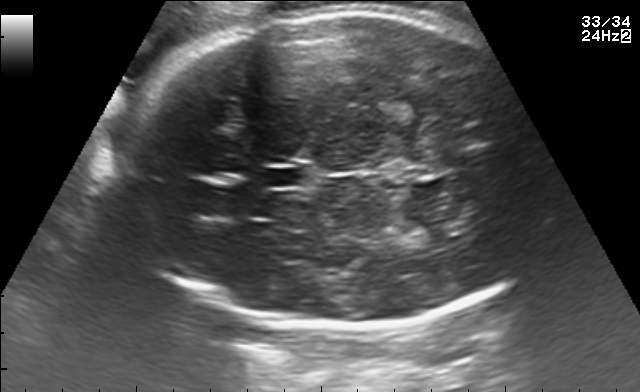
In this fetal brain, trans-thalamic plane, give bounding boxes for the head outline, cavum septum pellucidum (CSP), and lateral ventricle (LV), where visible.

Head: [119,11,547,329]
CSP: [264,169,306,186]